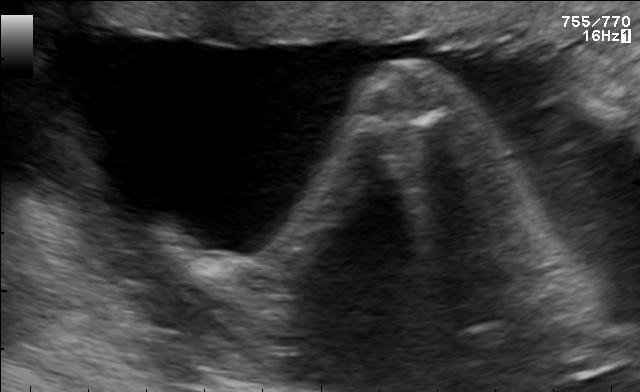
Classify this ultrasound image as one of these — fetal abdomen, fetal brain, fetal femur, fetal thorax, maternal cervix, or other. If it's fetal brain and one of the three standard brain planes (trans-thalamic, trans-cerebellum, trans-ventricular), name which.

Other